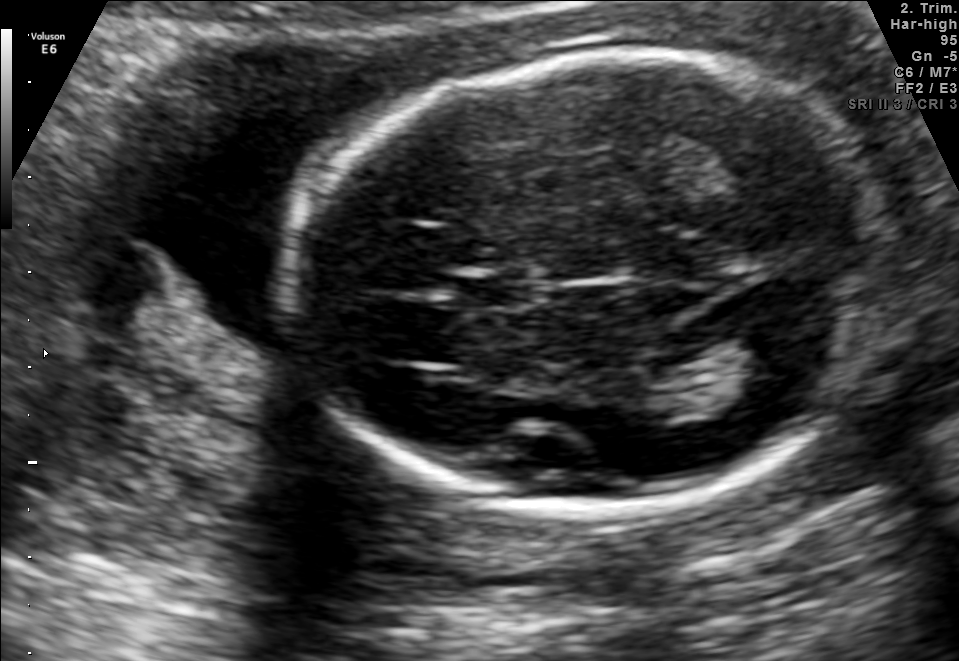
Fetal brain, trans-thalamic plane. Locate the fetal head and, if visible, the cavum septum pellucidum (CSP) and lateral ventricle (LV). Give bounding boxes as [x1,y1,x2,y2].

Head: [290,53,885,518]
CSP: [461,278,529,306]
Lateral ventricle: [692,330,820,418]